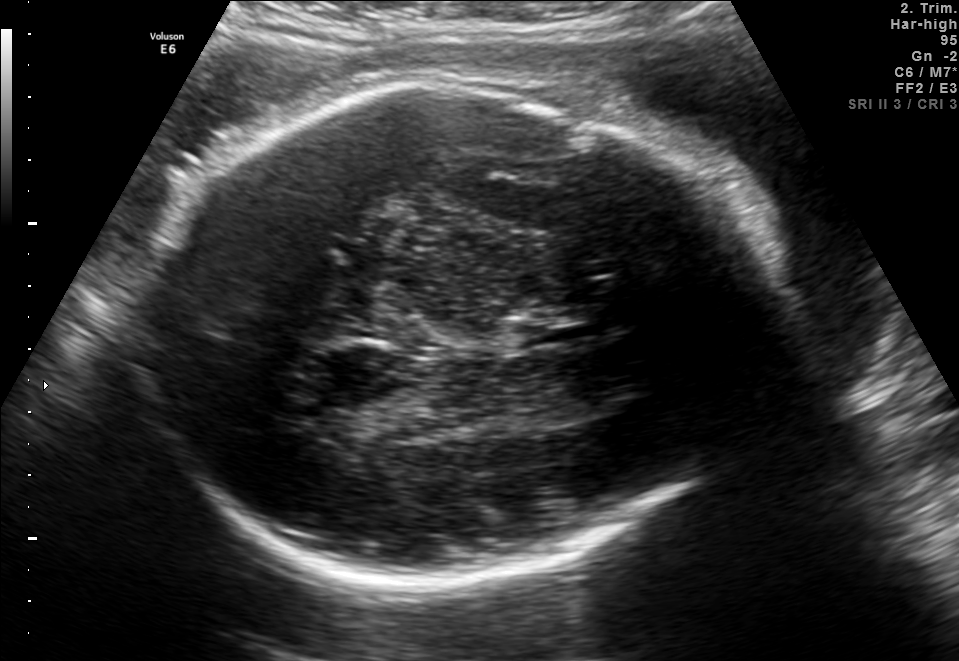
Which standard ultrasound plane is shown: fetal abdomen, fetal brain, fetal femur, fetal thorax, maternal cervix, or other? If it's fetal brain and one of the three standard brain planes (trans-thalamic, trans-cerebellum, trans-ventricular), name which.

Fetal brain (trans-thalamic plane)